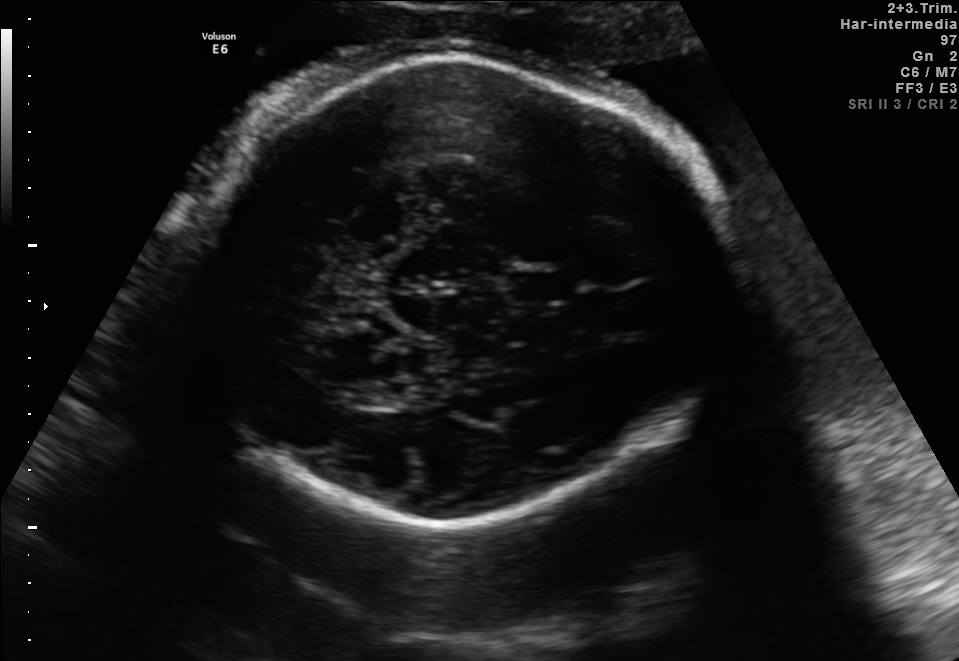
In this fetal brain, trans-thalamic plane, give the bounding box of the cavum septum pellucidum.

[506,273,568,300]